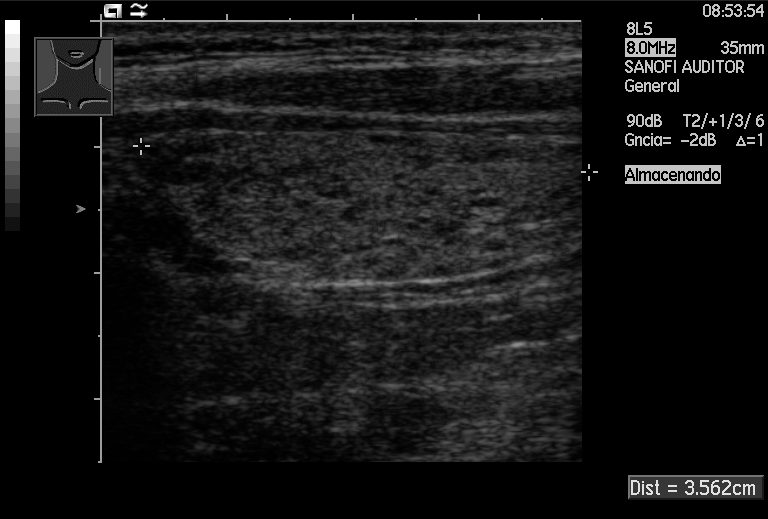
This is a 2D ultrasound frame. Does it show fetal abdomen, fetal brain, fetal femur, fetal thorax, maternal cervix, or other? If it's fetal brain and one of the three standard brain planes (trans-thalamic, trans-cerebellum, trans-ventricular), name which.

Other